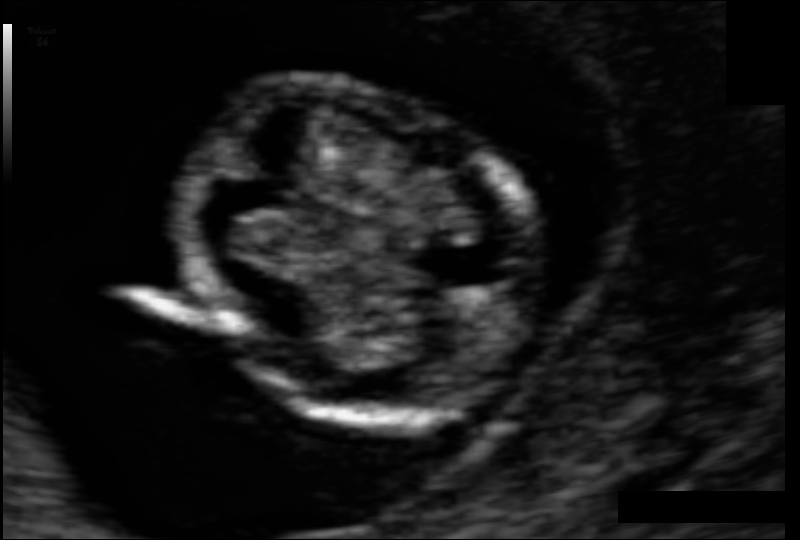
Estimate the fetal head circumference from this 2D ultrasound.

Head circumference: 67.5 mm (image width 47.3 mm).